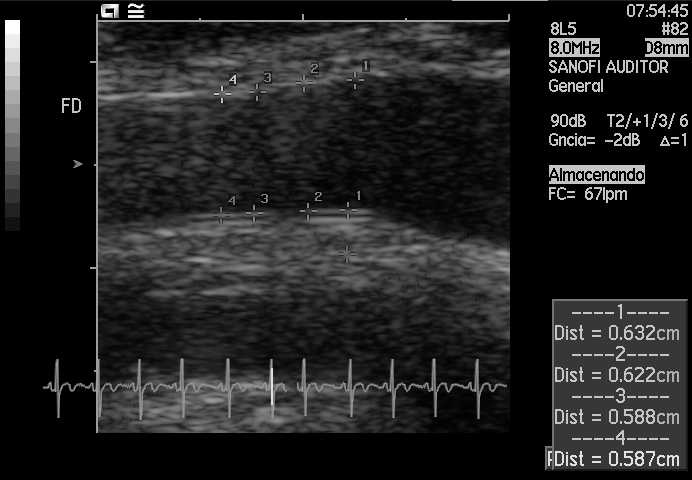
Which standard ultrasound plane is shown: fetal abdomen, fetal brain, fetal femur, fetal thorax, maternal cervix, or other? If it's fetal brain and one of the three standard brain planes (trans-thalamic, trans-cerebellum, trans-ventricular), name which.

Other